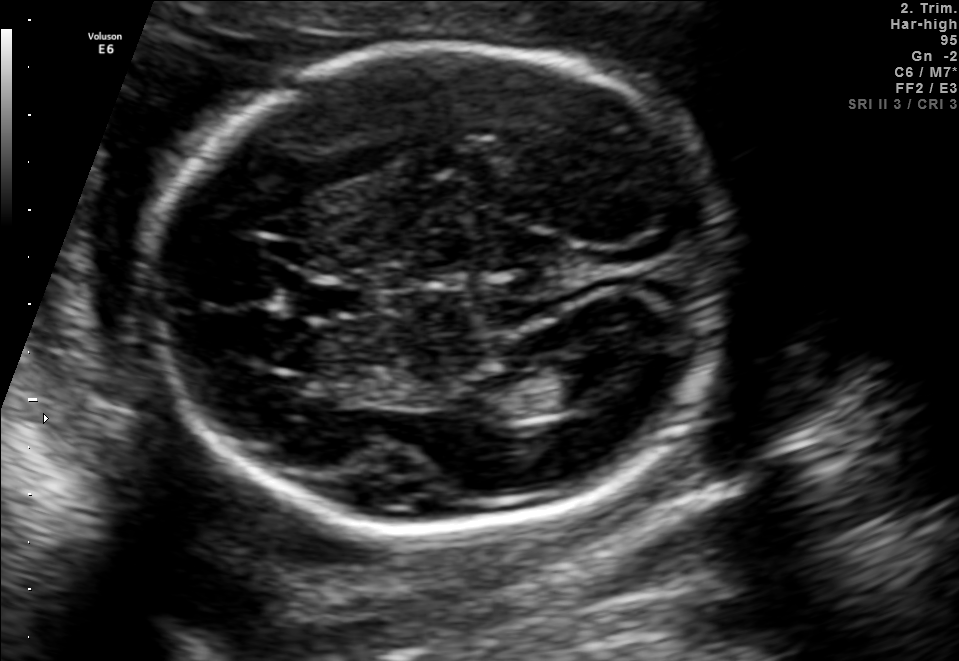
Fetal brain, trans-ventricular plane. Locate the fetal head and, if visible, the cavum septum pellucidum (CSP) and lateral ventricle (LV). Give bounding boxes as [x1,y1,x2,y2].

Head: [135,37,742,540]
CSP: [282,277,380,322]
Lateral ventricle: [536,343,641,416]